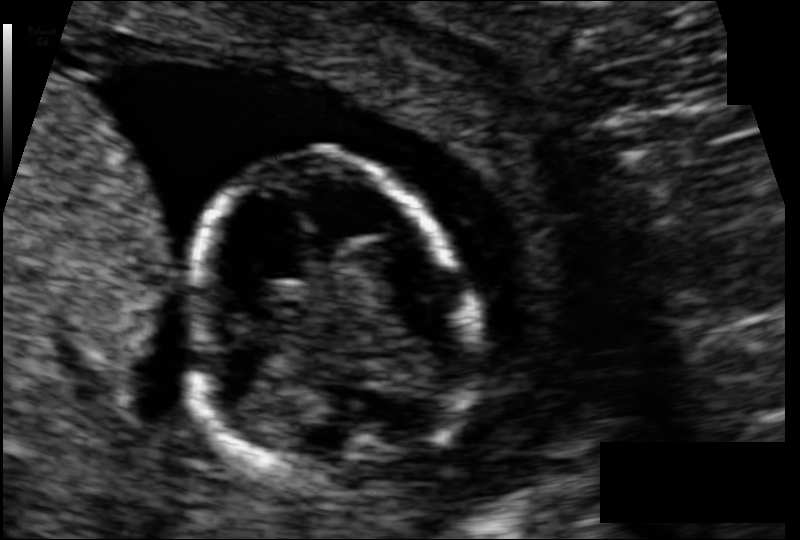
In this fetal head ultrasound, give bounding boxes for the head outline, cavum septum pellucidum (CSP), and lateral ventricle (LV), where visible. Image width: 60.7 mm.

Head: [192,154,466,487]